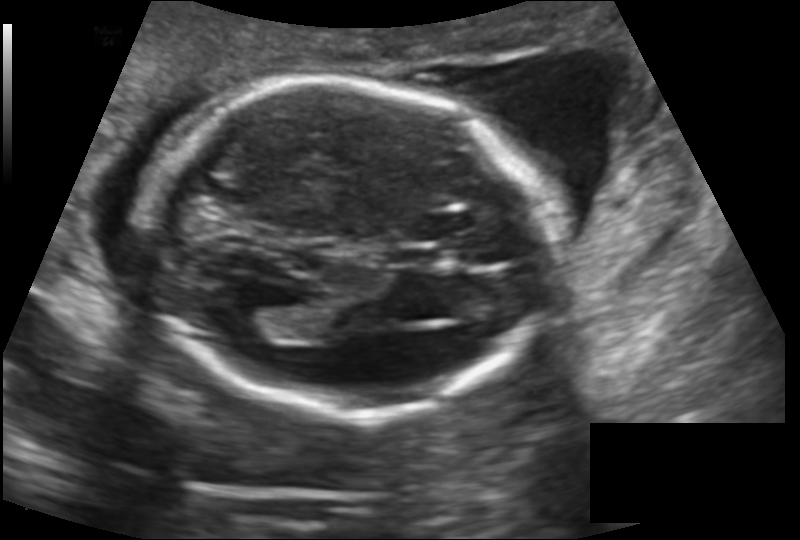
Measure the fetal head circumference shown in this ultrasound image. Image width: 116.4 mm.

Head circumference: 175.0 mm.